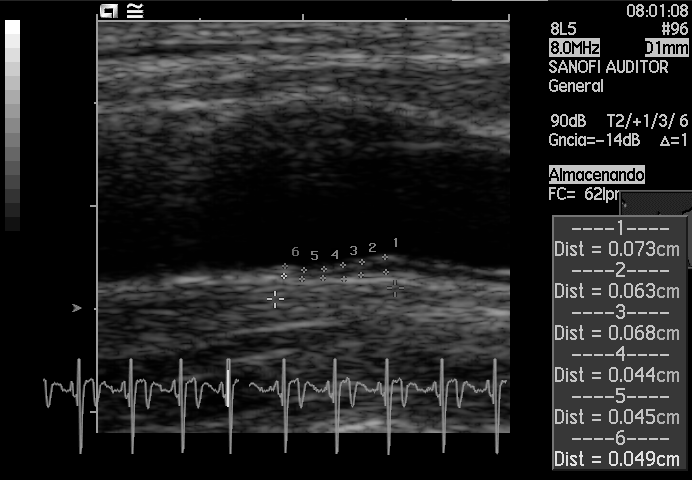
Classify this ultrasound image as one of these — fetal abdomen, fetal brain, fetal femur, fetal thorax, maternal cervix, or other. If it's fetal brain and one of the three standard brain planes (trans-thalamic, trans-cerebellum, trans-ventricular), name which.

Other